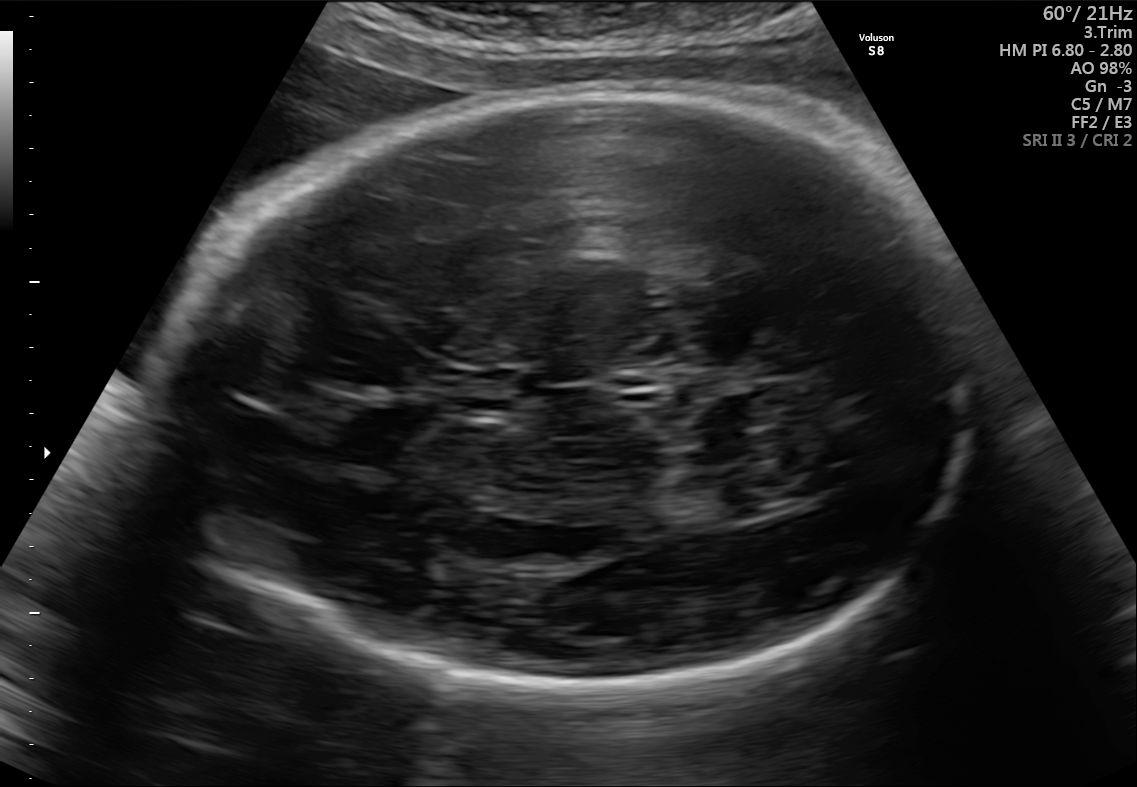
Identify the standard plane in this ultrasound image: fetal abdomen, fetal brain, fetal femur, fetal thorax, maternal cervix, or other. If it's fetal brain and one of the three standard brain planes (trans-thalamic, trans-cerebellum, trans-ventricular), name which.

Fetal brain (trans-thalamic plane)